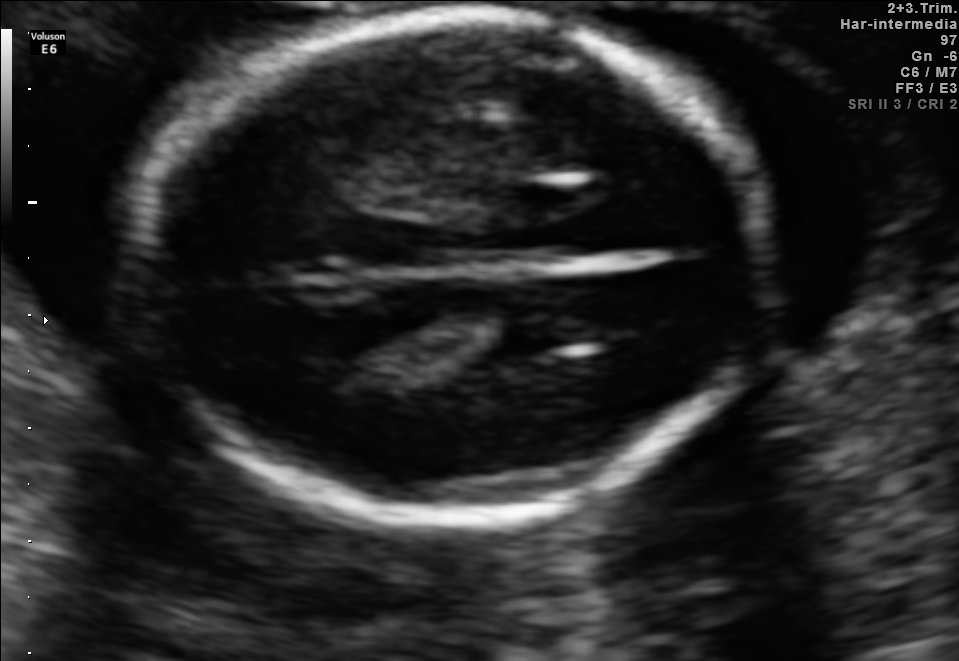
Fetal brain, trans-thalamic plane. Where is the fetal head?

Head bounding box: [139,16,768,519]